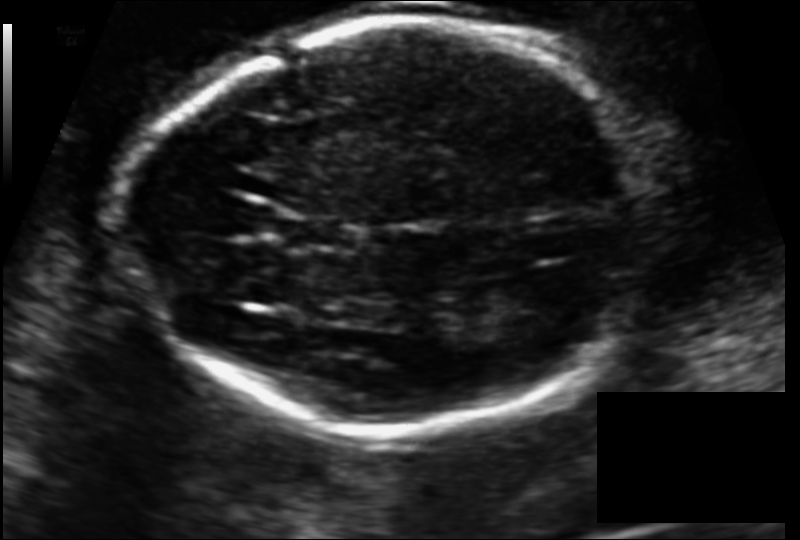
Fetal head ultrasound. Image width: 98.9 mm. Locate the fetal head.

Head: [128,19,652,433]